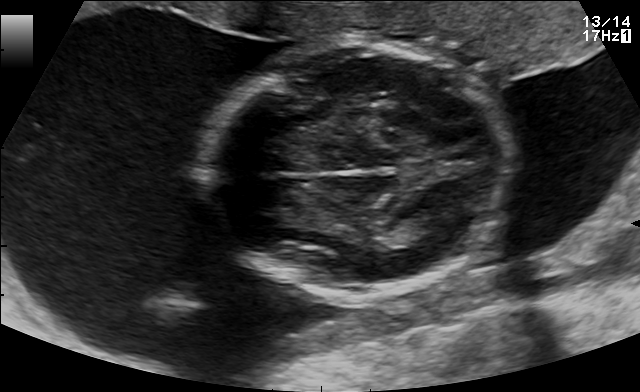
Fetal brain, trans-thalamic plane. Locate the fetal head and, if visible, the cavum septum pellucidum (CSP) and lateral ventricle (LV). Give bounding boxes as [x1,y1,x2,y2].

Head: [205,45,509,297]
Lateral ventricle: [395,202,453,245]